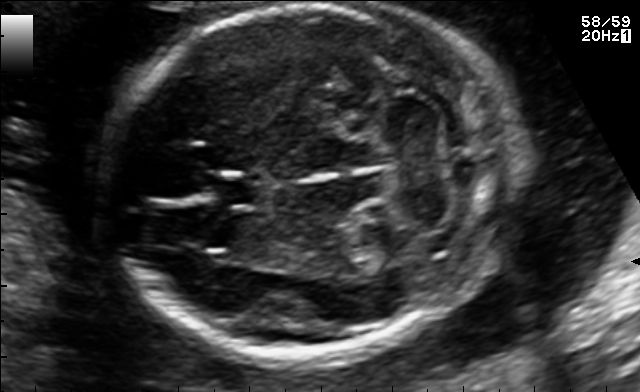
Fetal brain, trans-cerebellum plane. Locate the cavum septum pellucidum.

CSP: [207,173,263,207]